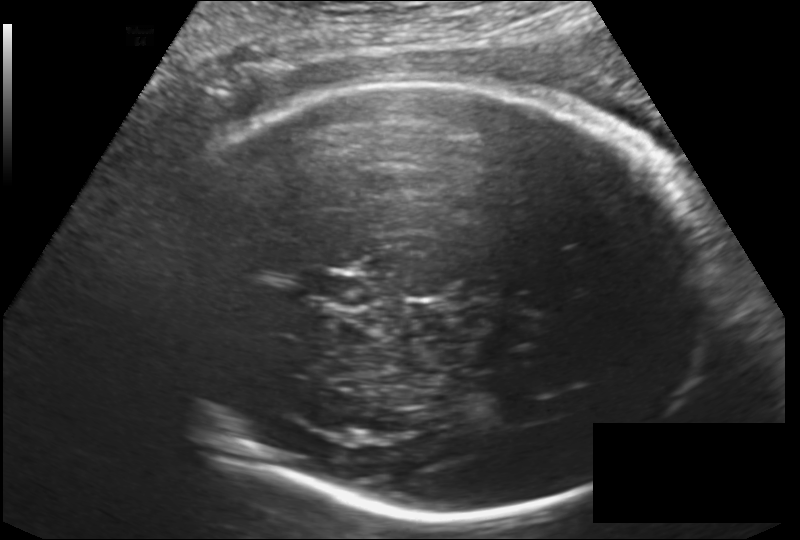
Estimate the fetal head circumference from this 2D ultrasound. Image width: 145.9 mm.

Head circumference: 288.9 mm.